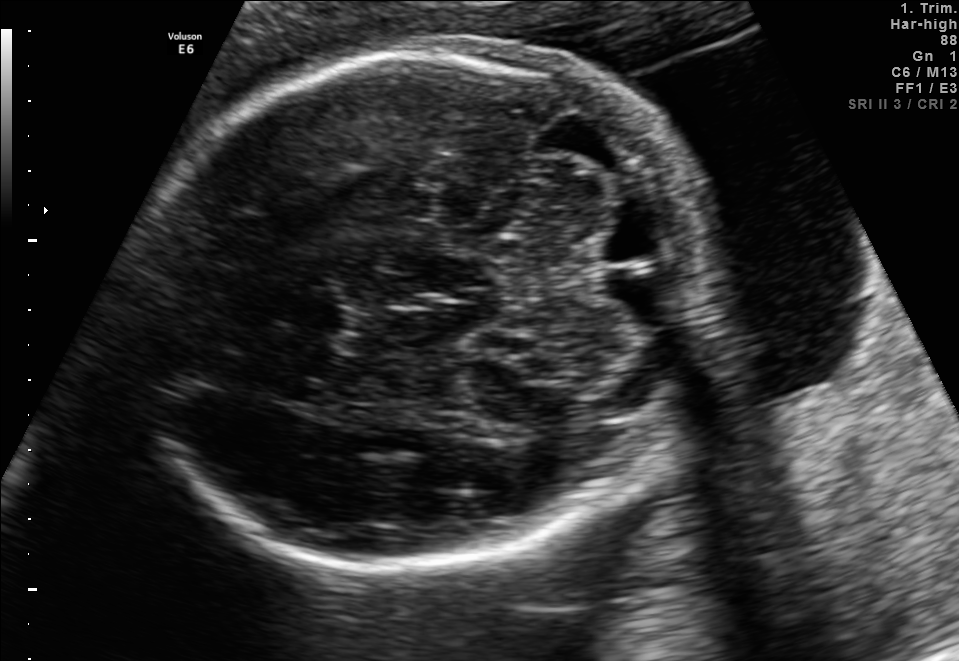
Which standard ultrasound plane is shown: fetal abdomen, fetal brain, fetal femur, fetal thorax, maternal cervix, or other? If it's fetal brain and one of the three standard brain planes (trans-thalamic, trans-cerebellum, trans-ventricular), name which.

Fetal brain (trans-cerebellum plane)